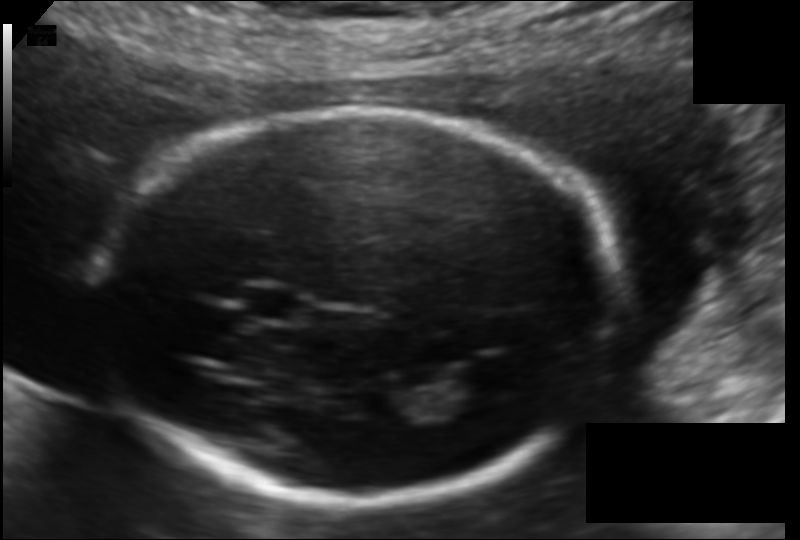
Fetal head ultrasound. Image width: 96.1 mm. Locate the cavum septum pellucidum.

CSP: [242,281,306,323]